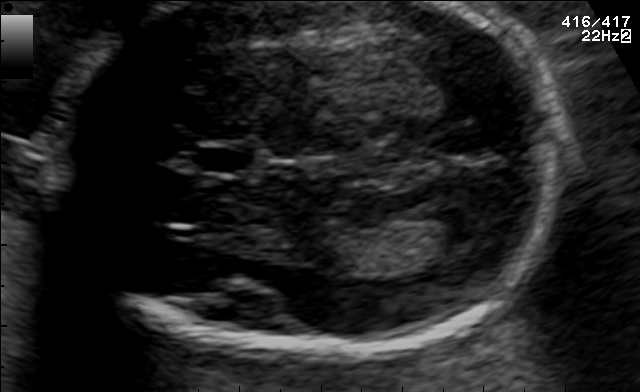
Identify the standard plane in this ultrasound image: fetal abdomen, fetal brain, fetal femur, fetal thorax, maternal cervix, or other. If it's fetal brain and one of the three standard brain planes (trans-thalamic, trans-cerebellum, trans-ventricular), name which.

Fetal brain (trans-thalamic plane)